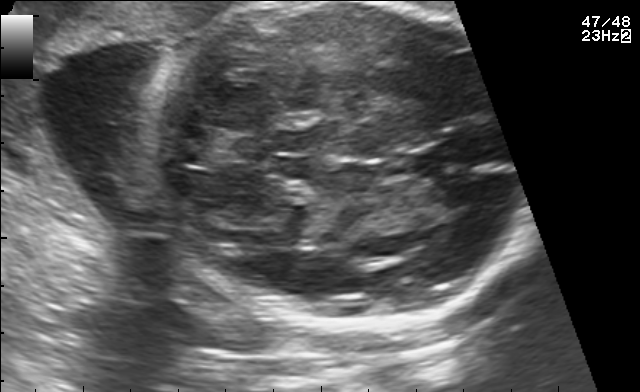
Fetal brain, trans-thalamic plane. Locate the cavum septum pellucidum.

CSP: [408,140,456,173]